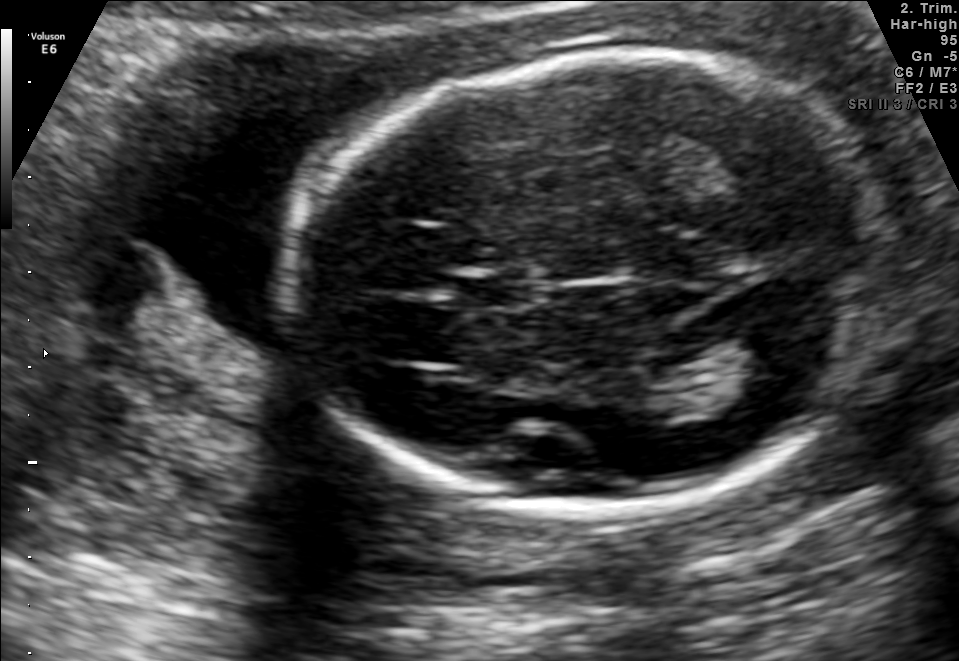
This is a 2D ultrasound frame. Does it show fetal abdomen, fetal brain, fetal femur, fetal thorax, maternal cervix, or other? If it's fetal brain and one of the three standard brain planes (trans-thalamic, trans-cerebellum, trans-ventricular), name which.

Fetal brain (trans-thalamic plane)